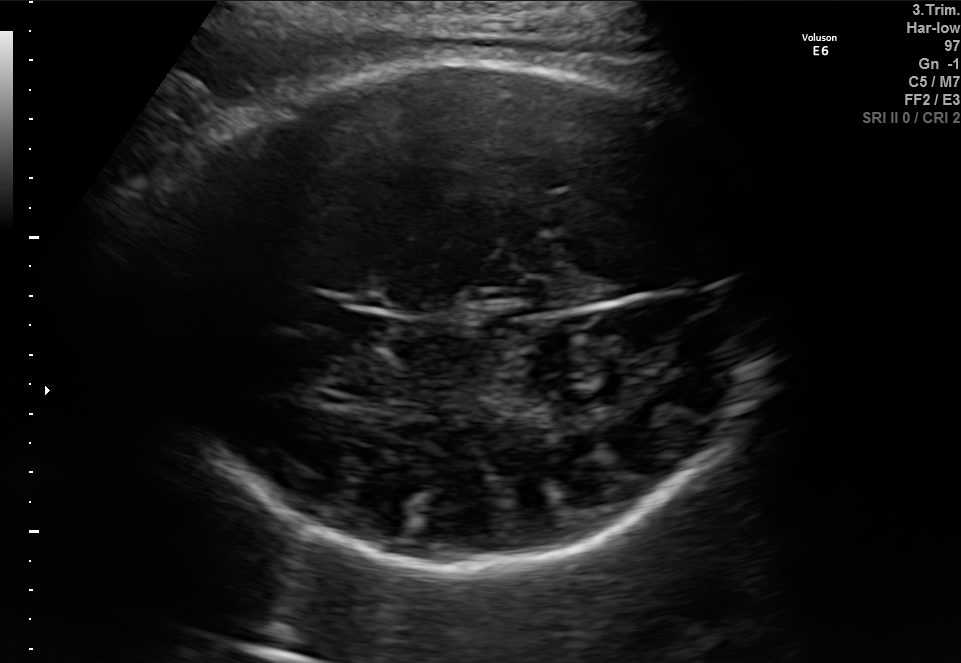
In this fetal brain, trans-thalamic plane, give bounding boxes for the head outline, cavum septum pellucidum (CSP), and lateral ventricle (LV), where visible.

Head: [143,63,782,566]
CSP: [304,294,392,344]